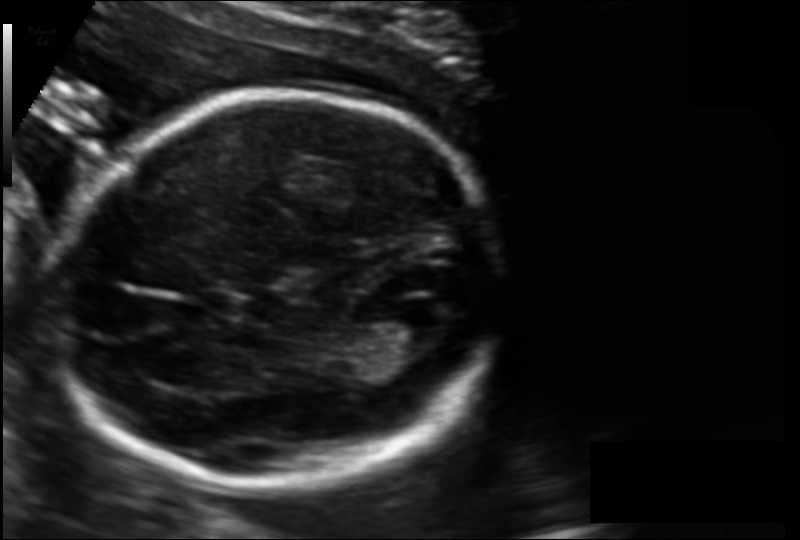
Fetal head ultrasound. Image width: 102.4 mm. Locate the lateral ventricle.

Lateral ventricle: [375,290,453,359]